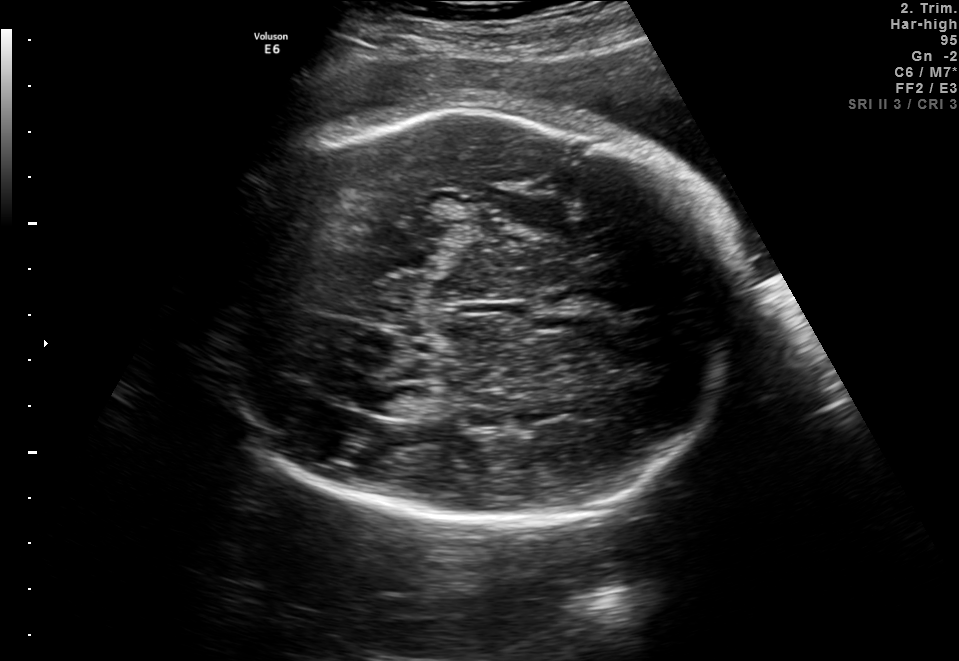
In this fetal brain, trans-thalamic plane, give the bounding box of the lateral ventricle.

[348,379,414,420]